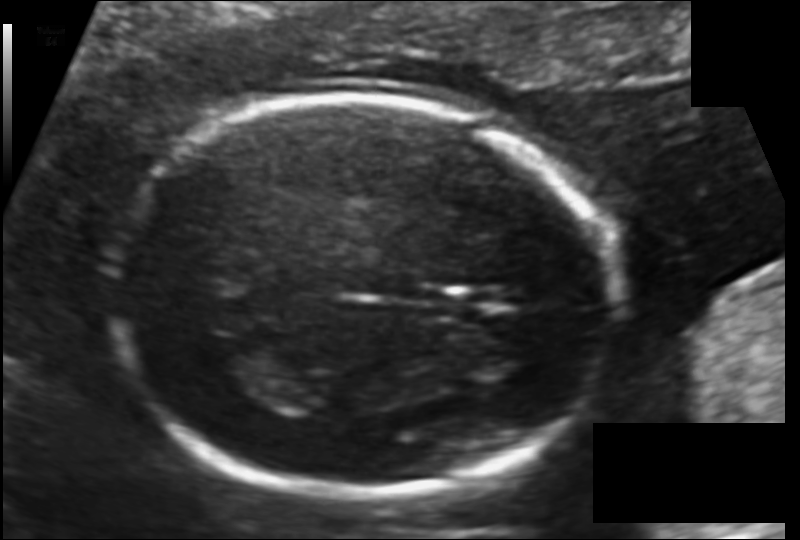
Fetal head ultrasound. Image width: 92.9 mm. Locate the fetal head.

Head: [107,96,616,494]